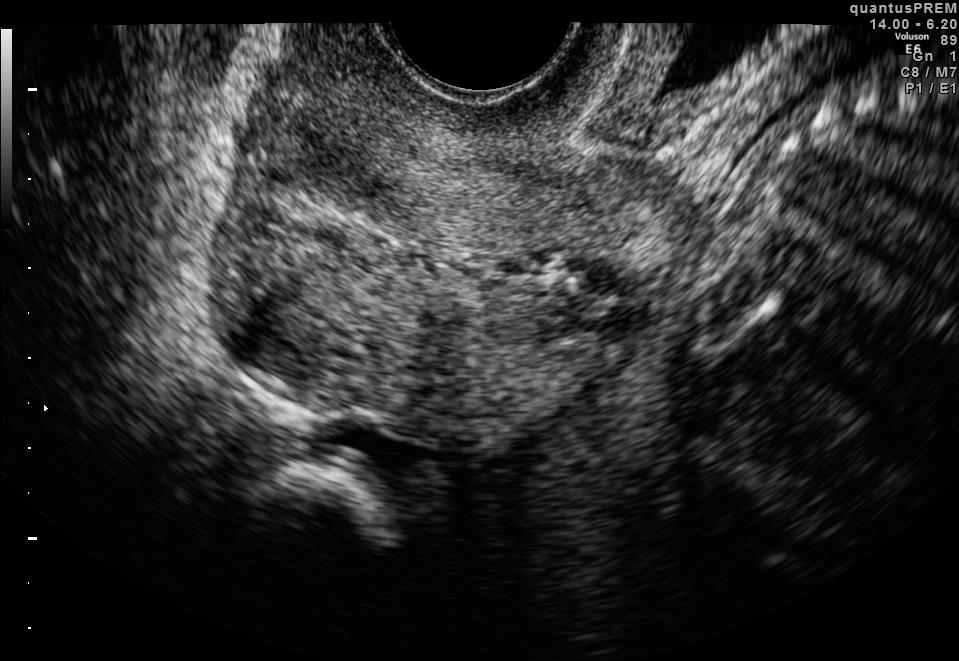
Identify the standard plane in this ultrasound image: fetal abdomen, fetal brain, fetal femur, fetal thorax, maternal cervix, or other. If it's fetal brain and one of the three standard brain planes (trans-thalamic, trans-cerebellum, trans-ventricular), name which.

Maternal cervix